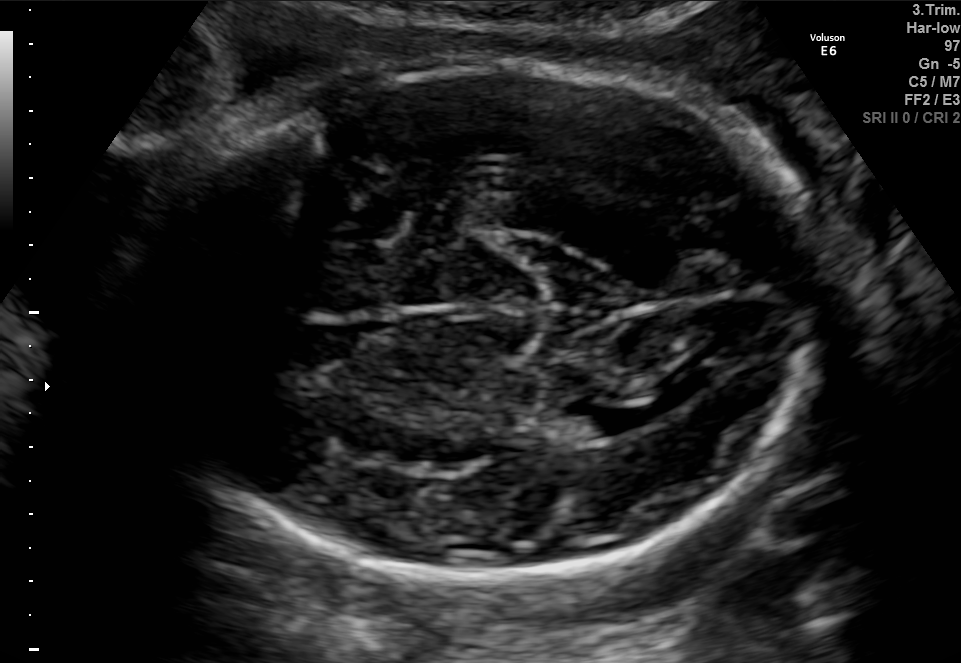
In this fetal brain, trans-thalamic plane, give the bounding box of the lateral ventricle.

[571,398,648,444]